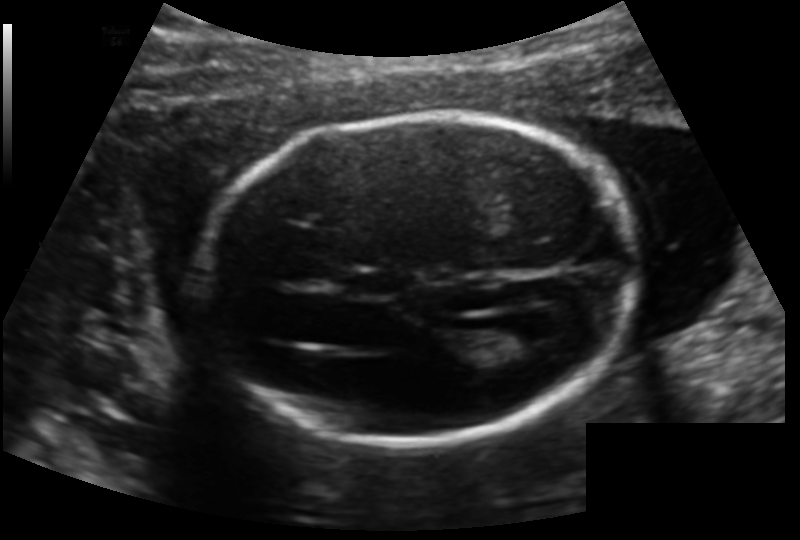
Estimate the fetal head circumference from this 2D ultrasound.

Head circumference: 173.1 mm (image width 112.1 mm).